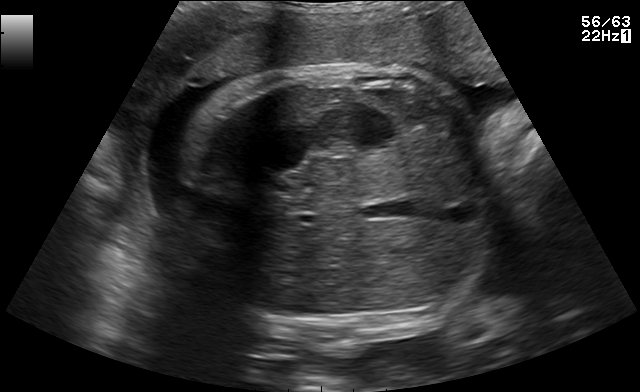
Classify this ultrasound image as one of these — fetal abdomen, fetal brain, fetal femur, fetal thorax, maternal cervix, or other. If it's fetal brain and one of the three standard brain planes (trans-thalamic, trans-cerebellum, trans-ventricular), name which.

Fetal abdomen